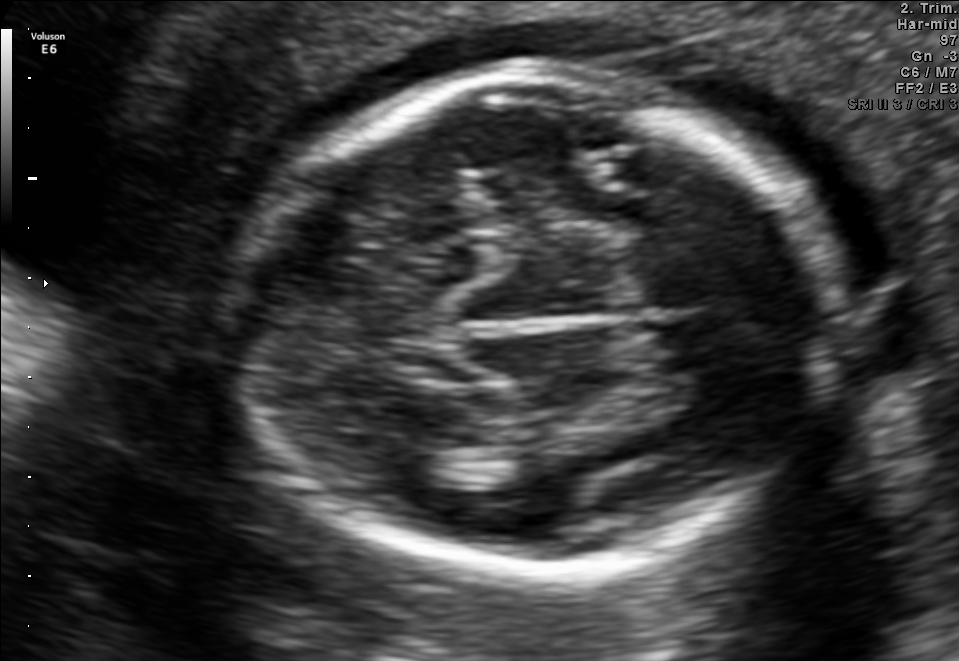
In this fetal brain, trans-thalamic plane, give bounding boxes for the head outline, cavum septum pellucidum (CSP), and lateral ventricle (LV), where visible.

Head: [233,78,838,569]